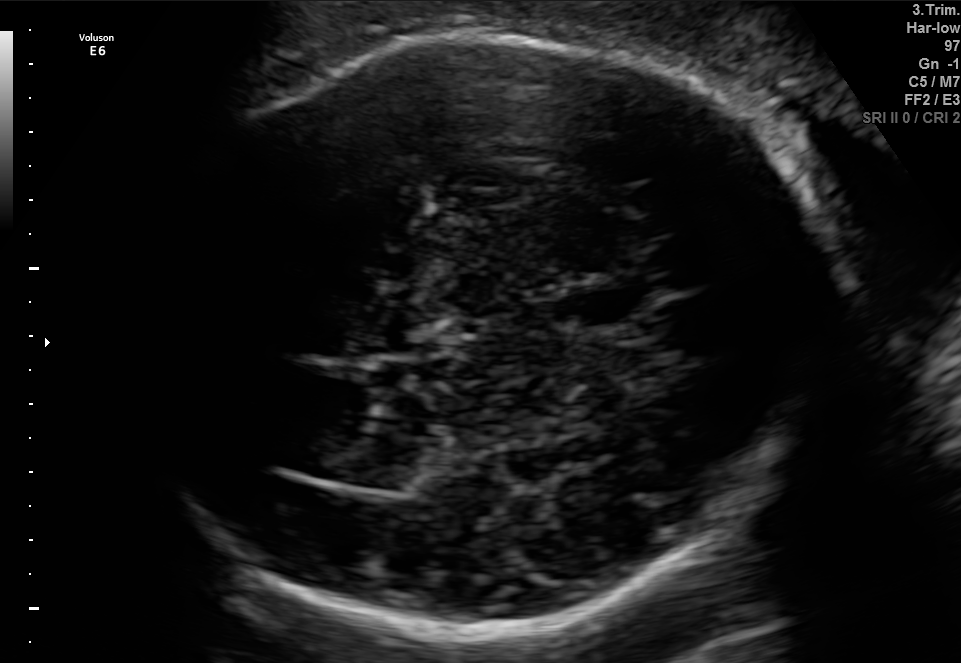
Fetal brain, trans-thalamic plane. Where is the lateral ventricle?

Lateral ventricle bounding box: [294,403,427,499]